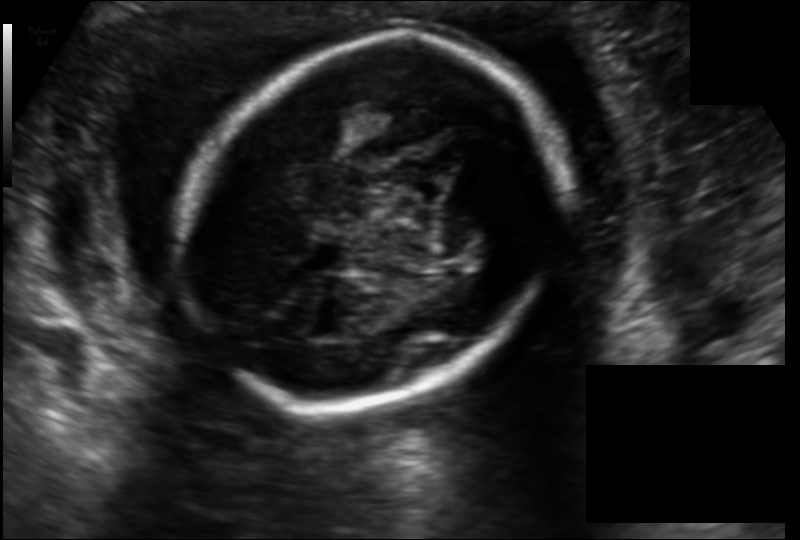
From this fetal ultrasound, estimate the head circumference (image width 112.8 mm).

Head circumference: 171.0 mm.